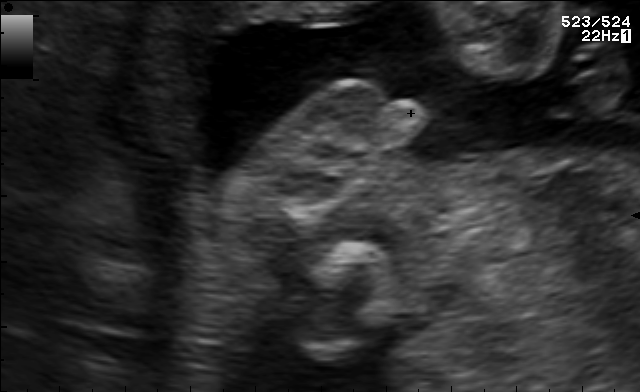
Identify the standard plane in this ultrasound image: fetal abdomen, fetal brain, fetal femur, fetal thorax, maternal cervix, or other. If it's fetal brain and one of the three standard brain planes (trans-thalamic, trans-cerebellum, trans-ventricular), name which.

Other